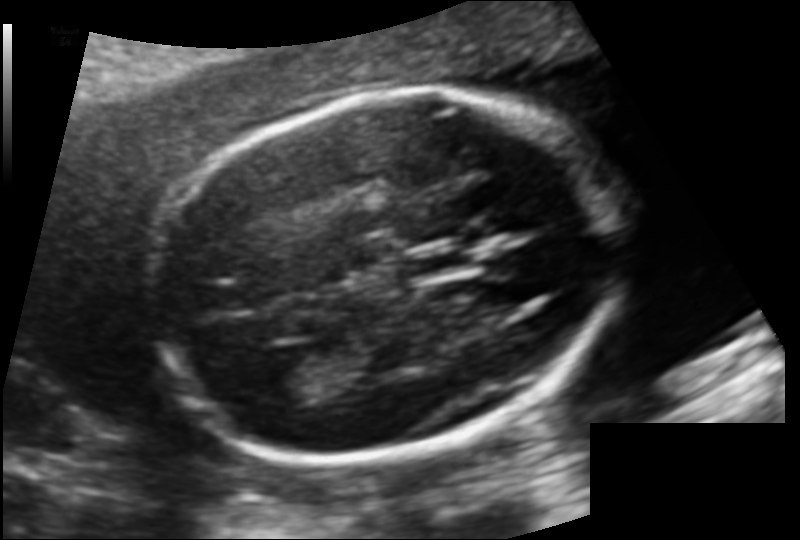
Fetal head ultrasound. Image width: 96.3 mm. Where is the cavum septum pellucidum?

CSP bounding box: [405,243,469,282]